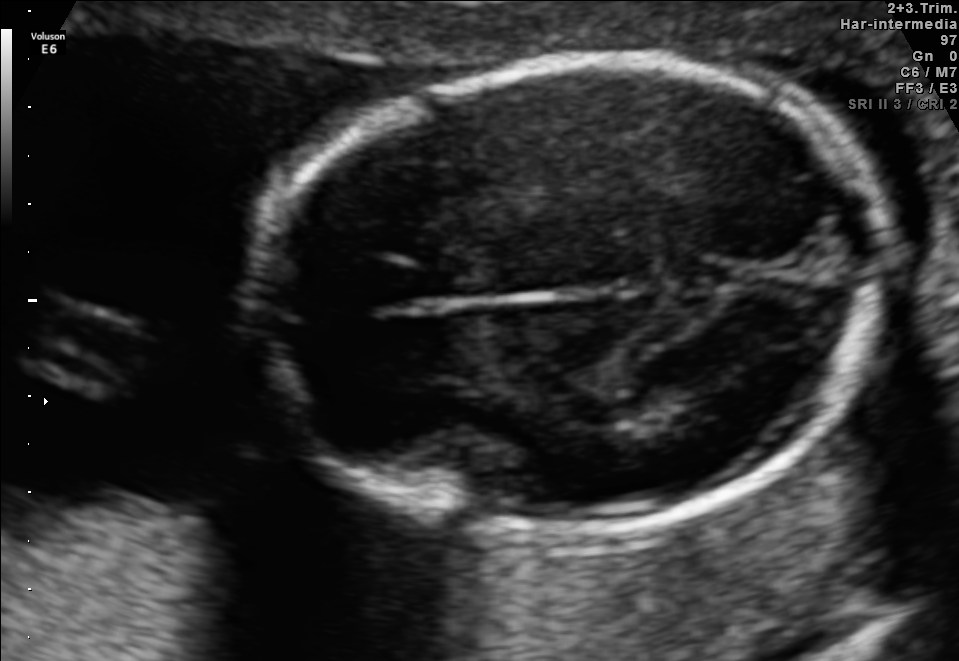
Fetal brain, trans-thalamic plane. Locate the fetal head and, if visible, the cavum septum pellucidum (CSP) and lateral ventricle (LV). Give bounding boxes as [x1,y1,x2,y2].

Head: [256,57,893,536]